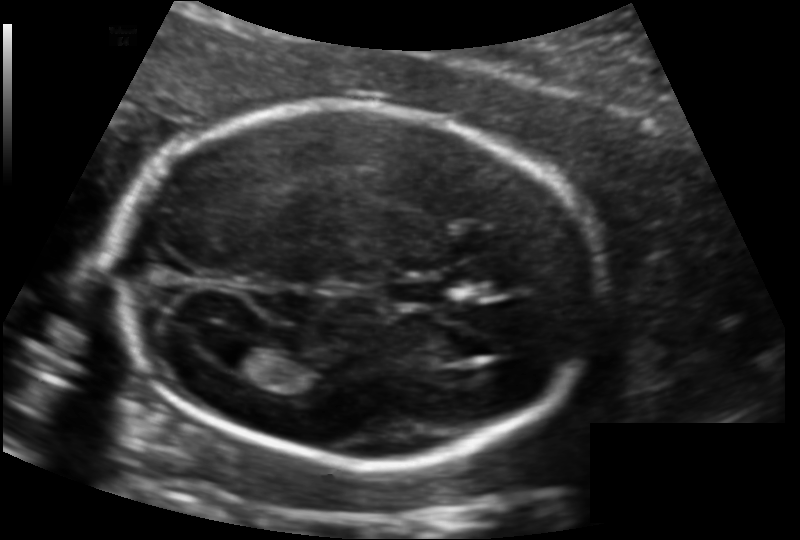
Fetal head ultrasound. Image width: 107.1 mm. Locate the cavum septum pellucidum.

CSP: [392,278,448,306]